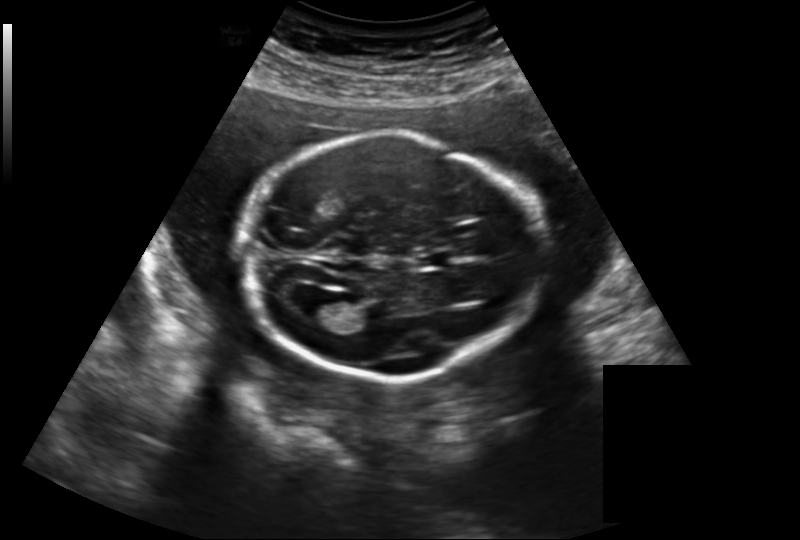
In this fetal head ultrasound, give the bounding box of the fetal head. Image width: 175.2 mm.

[241,133,542,381]